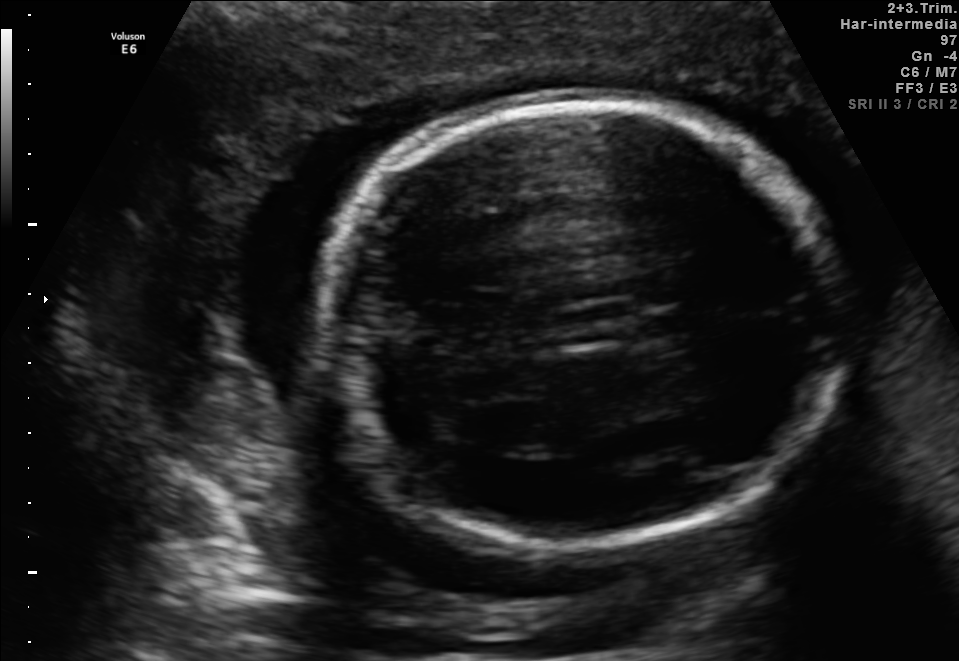
In this fetal brain, trans-thalamic plane, give bounding boxes for the head outline, cavum septum pellucidum (CSP), and lateral ventricle (LV), where visible.

Head: [319,94,840,545]